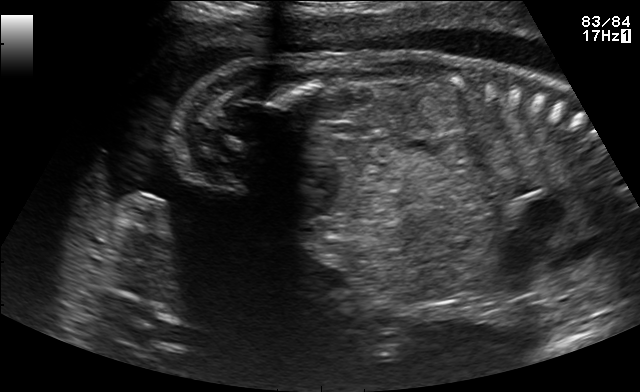
Classify this ultrasound image as one of these — fetal abdomen, fetal brain, fetal femur, fetal thorax, maternal cervix, or other. If it's fetal brain and one of the three standard brain planes (trans-thalamic, trans-cerebellum, trans-ventricular), name which.

Other